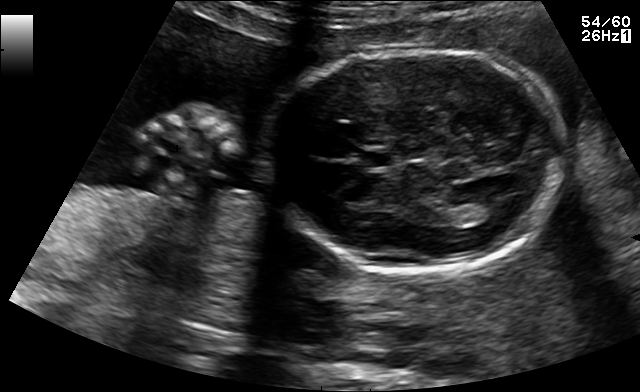
Fetal brain, trans-thalamic plane. Give [x1,y1,x2,y2] bounding boxes for each visible structure among: fetal head, CSP, LV.

Head: [264,50,565,270]
CSP: [362,151,395,168]
Lateral ventricle: [470,195,515,225]